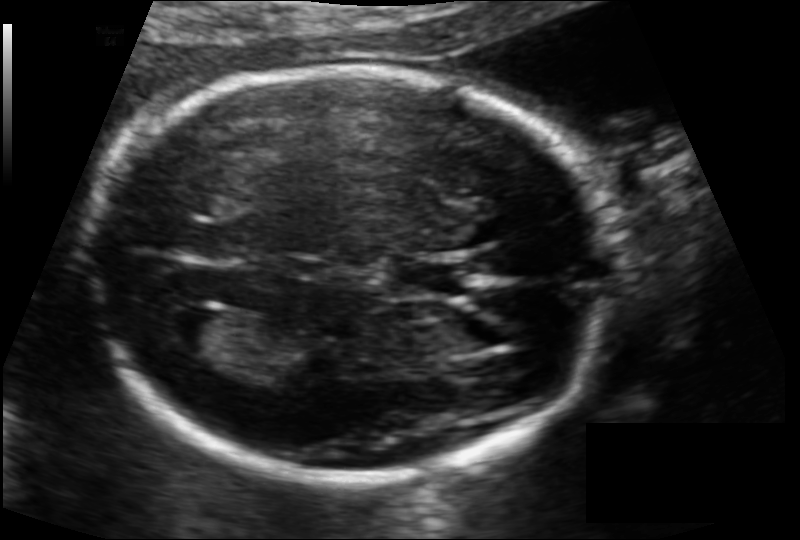
In this fetal head ultrasound, give bounding boxes for the head outline, cavum septum pellucidum (CSP), and lateral ventricle (LV), where visible. Image width: 91.1 mm.

Head: [98,66,610,479]
CSP: [388,257,469,297]
Lateral ventricle: [157,302,228,358]